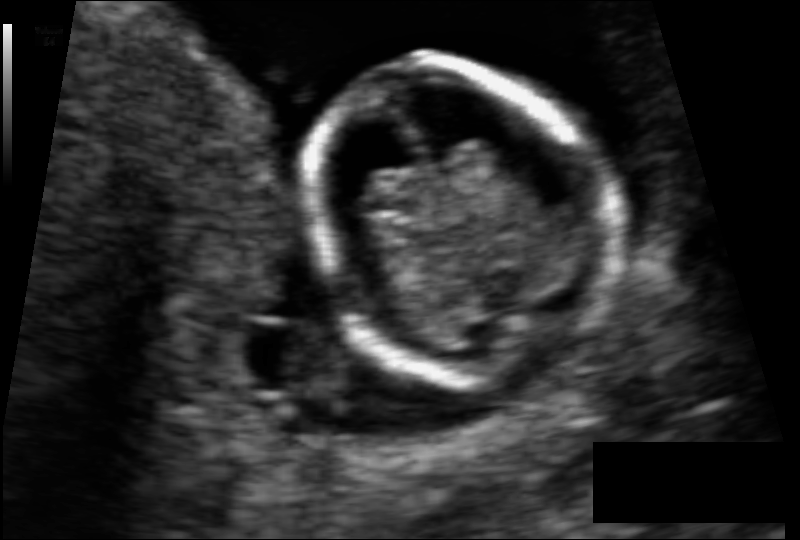
Estimate the fetal head circumference from this 2D ultrasound.

Head circumference: 76.6 mm (image width 58.7 mm).